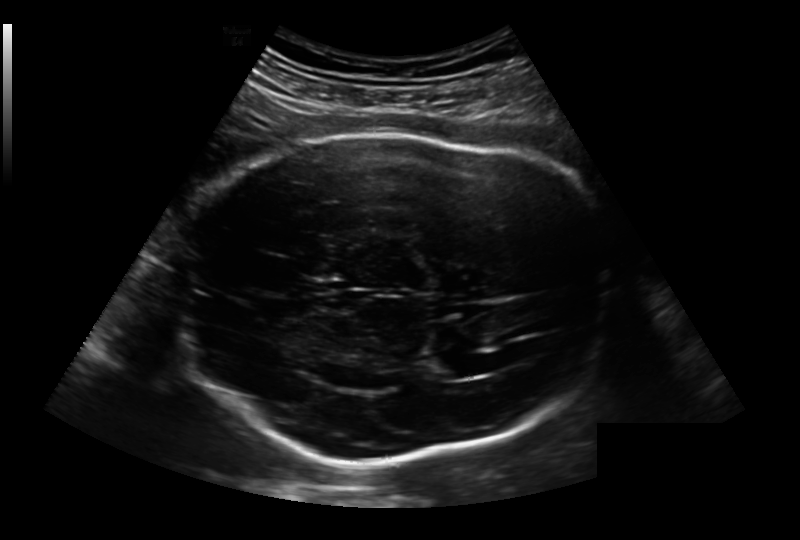
Estimate the fetal head circumference from this 2D ultrasound. Image width: 188.6 mm.

Head circumference: 291.9 mm.